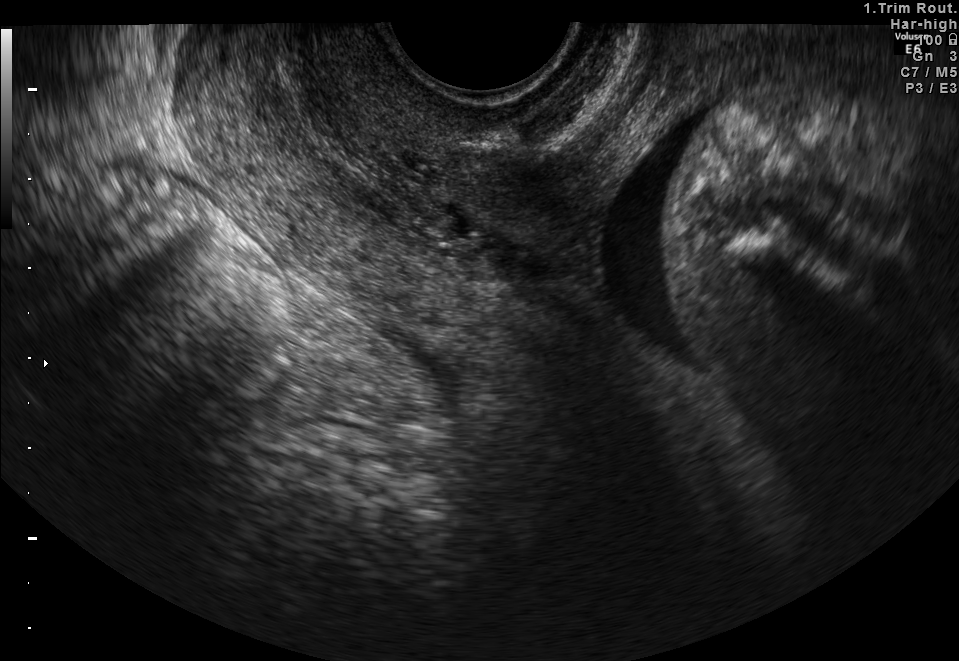
Identify the standard plane in this ultrasound image: fetal abdomen, fetal brain, fetal femur, fetal thorax, maternal cervix, or other. If it's fetal brain and one of the three standard brain planes (trans-thalamic, trans-cerebellum, trans-ventricular), name which.

Maternal cervix